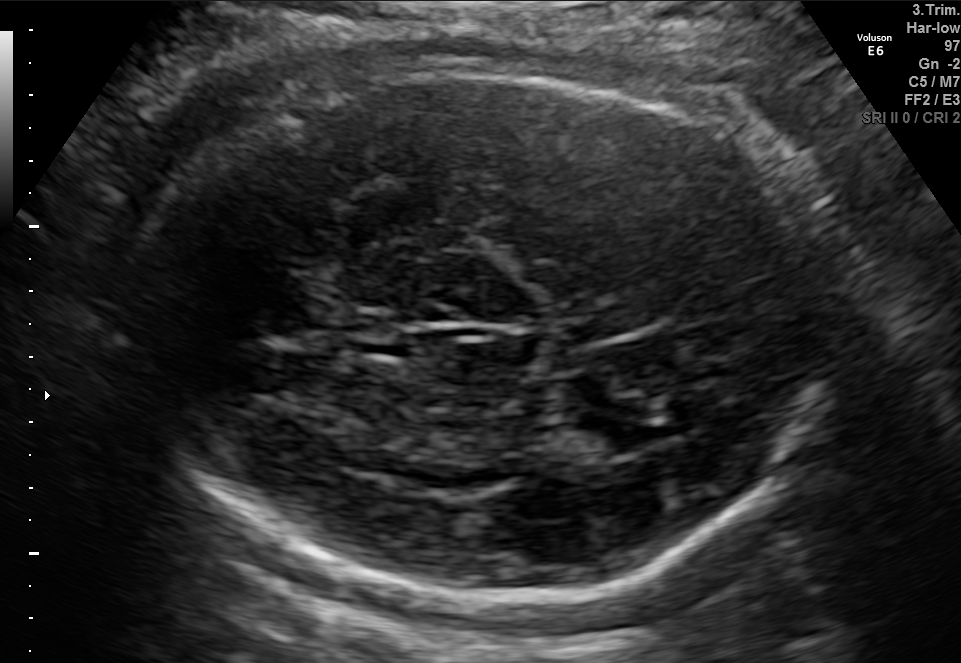
Fetal brain, trans-thalamic plane. Give [x1,y1,x2,y2] bounding boxes for each visible structure among: fetal head, CSP, LV.

Head: [131,66,830,611]
CSP: [351,336,417,360]
Lateral ventricle: [560,401,662,473]